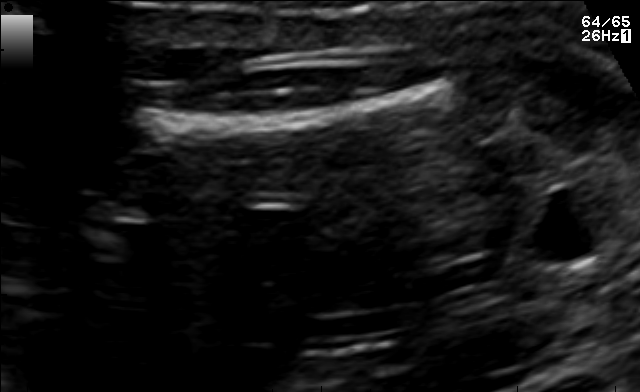
This is a 2D ultrasound frame. Does it show fetal abdomen, fetal brain, fetal femur, fetal thorax, maternal cervix, or other? If it's fetal brain and one of the three standard brain planes (trans-thalamic, trans-cerebellum, trans-ventricular), name which.

Fetal femur